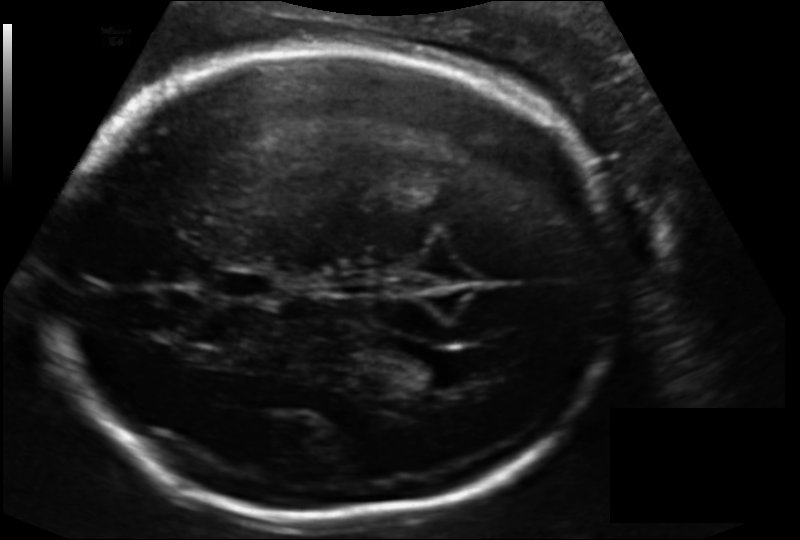
Estimate the fetal head circumference from this 2D ultrasound.

Head circumference: 259.3 mm (image width 124.7 mm).